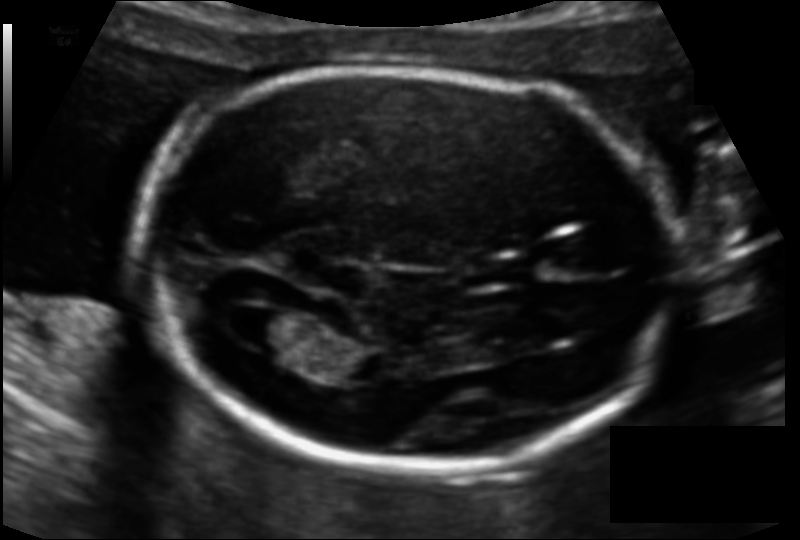
Fetal head ultrasound. Image width: 89.1 mm. Where is the fetal head?

Head bounding box: [140,66,673,471]